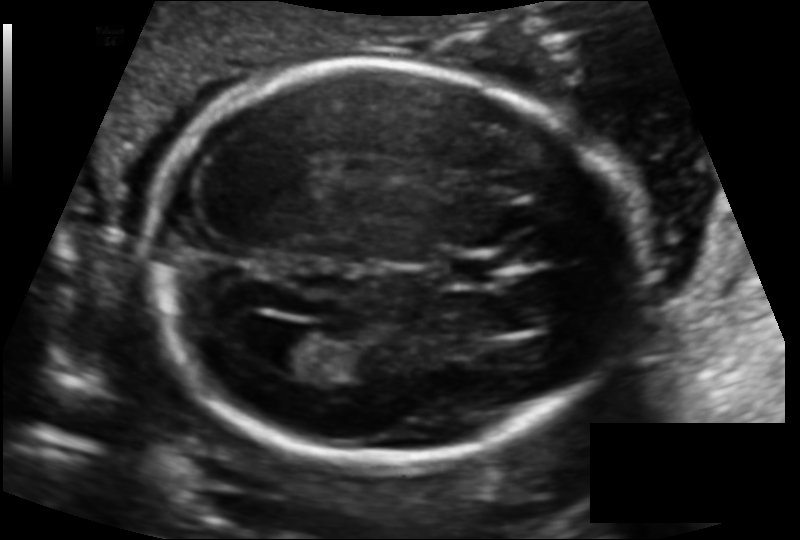
Fetal head ultrasound. Image width: 100.1 mm. Where is the fetal head?

Head bounding box: [147,63,631,466]